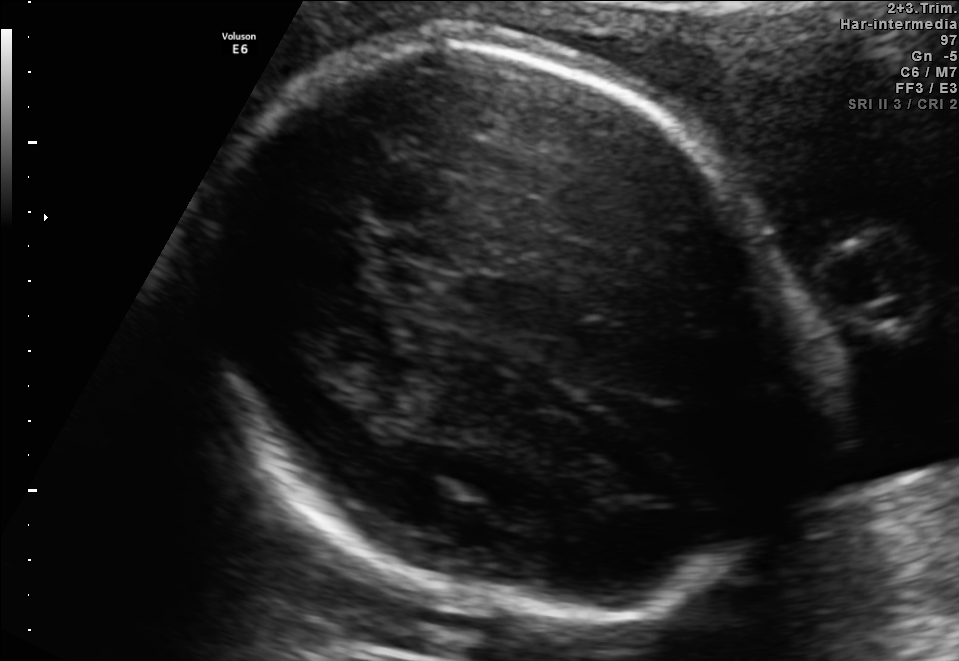
Fetal brain, trans-thalamic plane. Locate the fetal head and, if visible, the cavum septum pellucidum (CSP) and lateral ventricle (LV). Give bounding boxes as [x1,y1,x2,y2].

Head: [193,43,816,620]